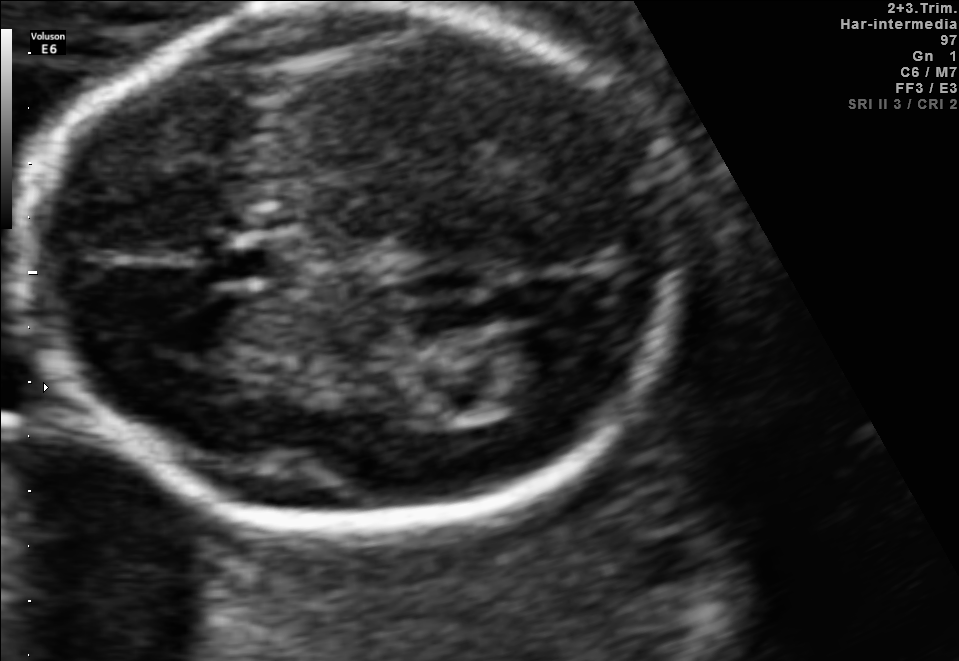
In this fetal brain, trans-thalamic plane, give the bounding box of the cavum septum pellucidum.

[204,233,303,287]